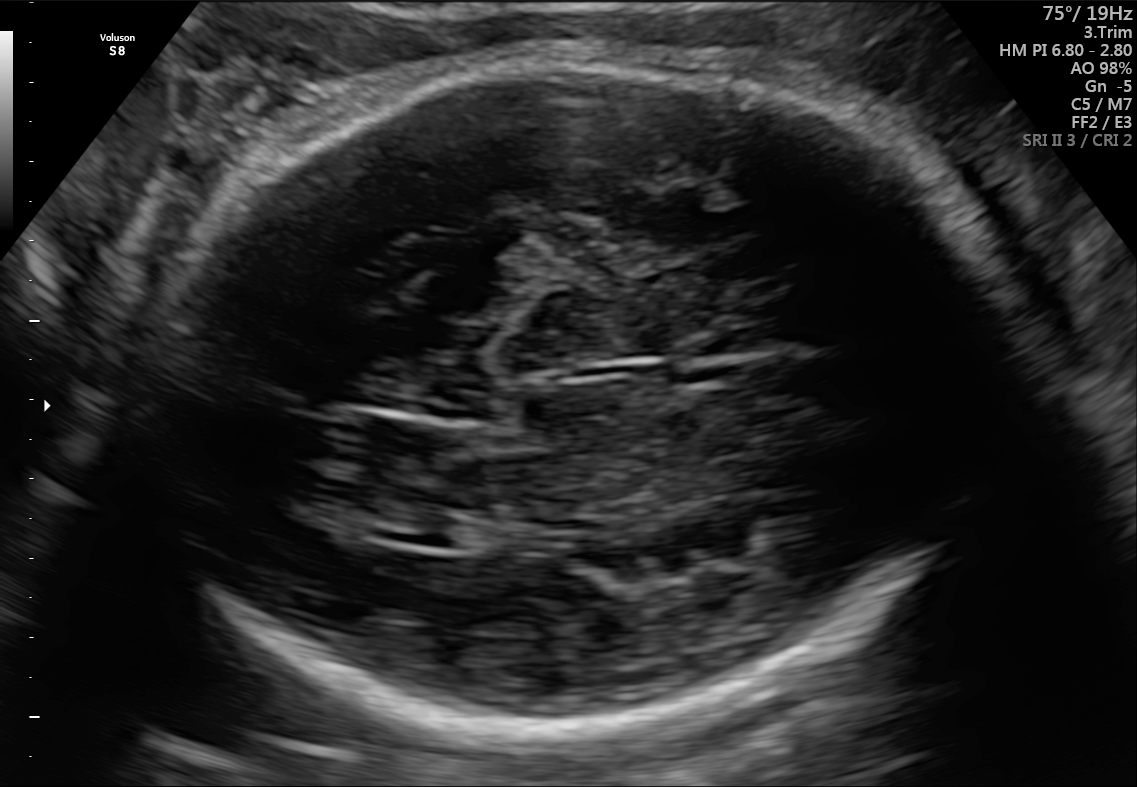
Fetal brain, trans-thalamic plane. Where is the fetal head?

Head bounding box: [142,58,1018,731]